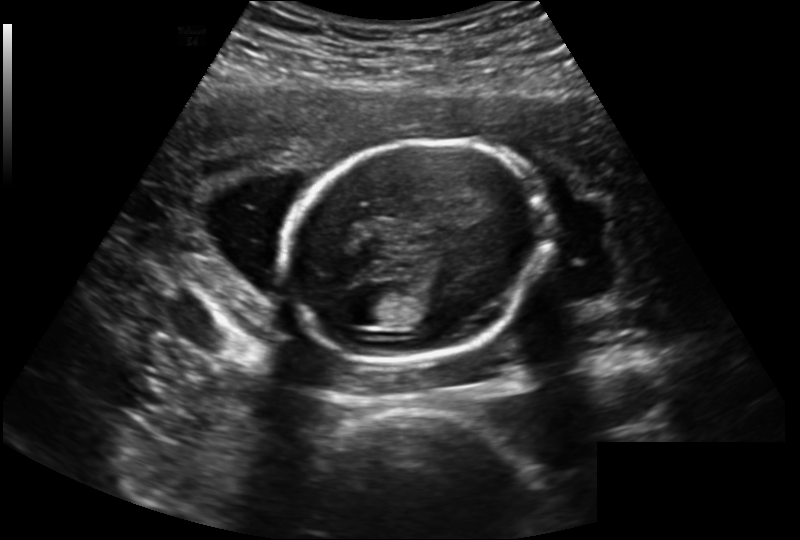
In this fetal head ultrasound, give the bounding box of the lateral ventricle. Image width: 161.7 mm.

[332,291,385,327]